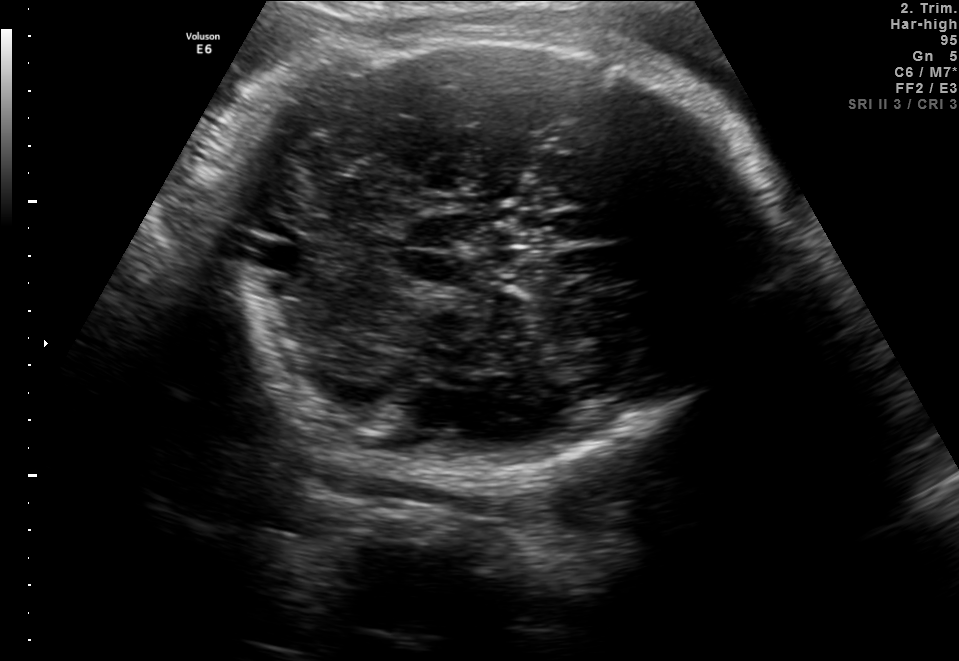
In this fetal brain, trans-cerebellum plane, give the bounding box of the fetal head.

[217,28,778,475]